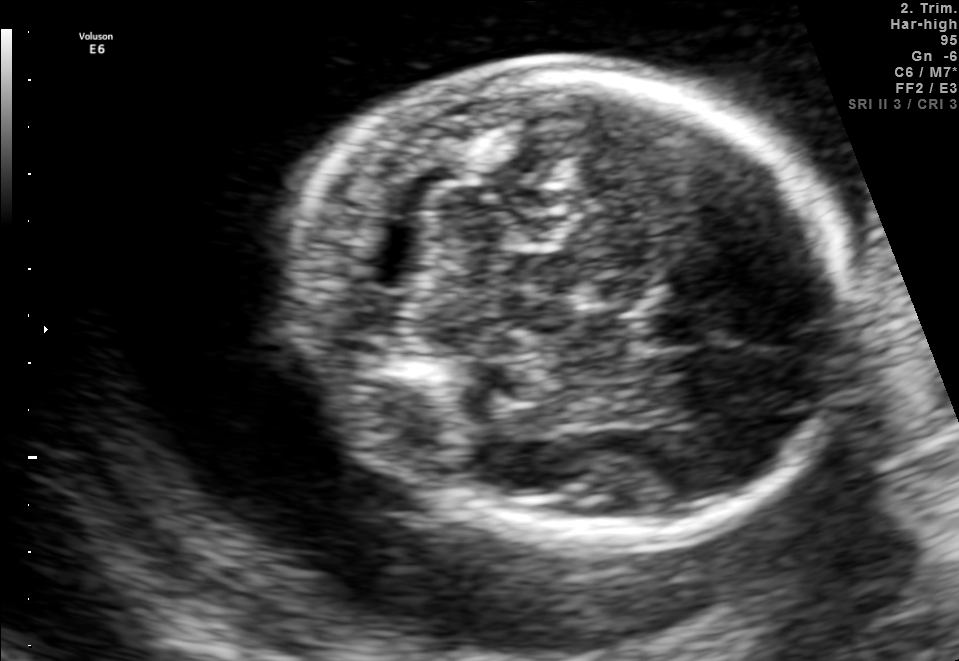
Fetal brain, trans-cerebellum plane. Where is the cavum septum pellucidum?

CSP bounding box: [642,305,727,355]